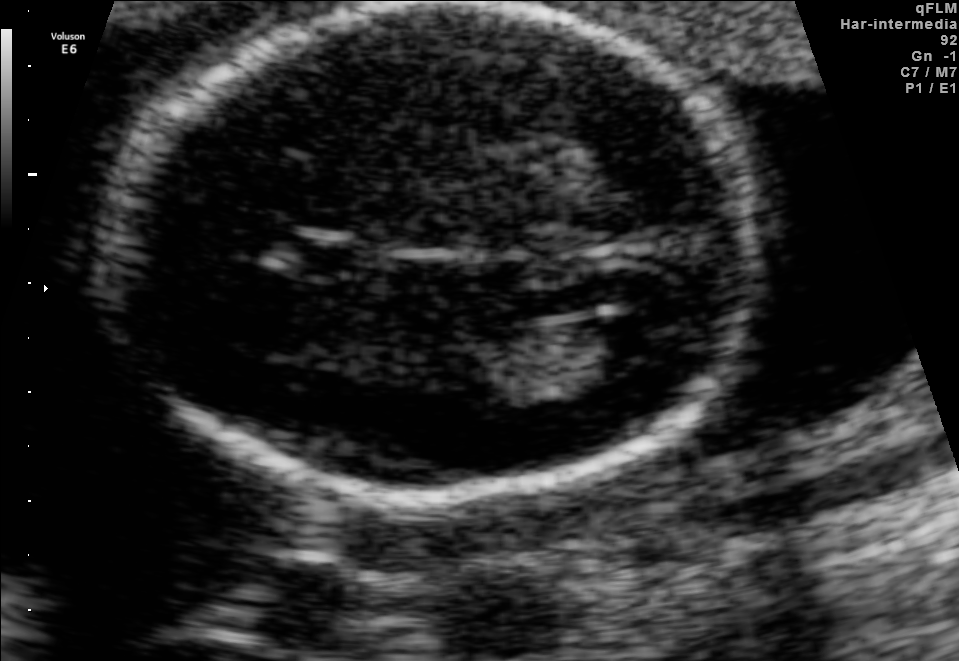
In this fetal brain, trans-ventricular plane, give the bounding box of the fetal head.

[92,3,771,512]